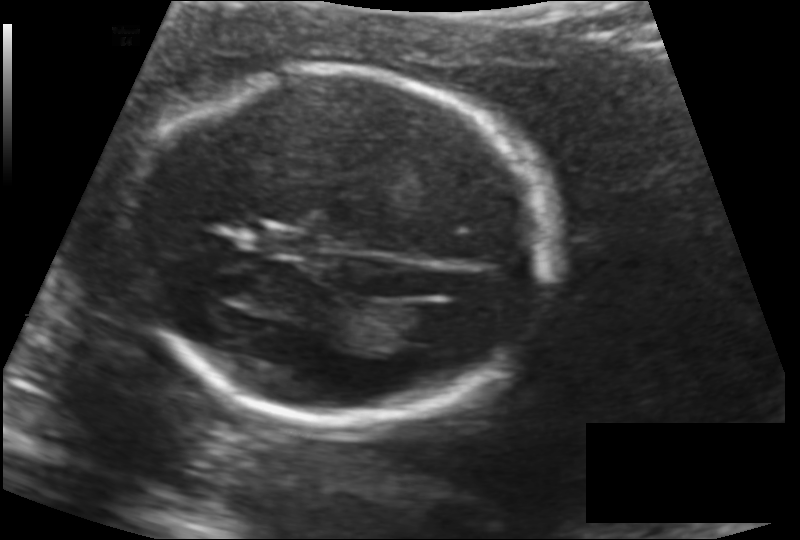
In this fetal head ultrasound, give the bounding box of the fetal head. Image width: 105.6 mm.

[136,67,546,429]